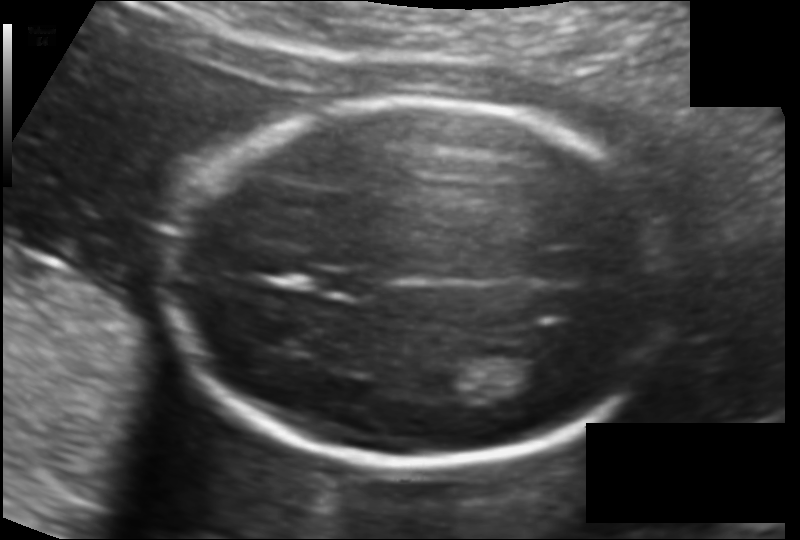
In this fetal head ultrasound, give the bounding box of the fetal head. Image width: 97.1 mm.

[162,100,673,466]